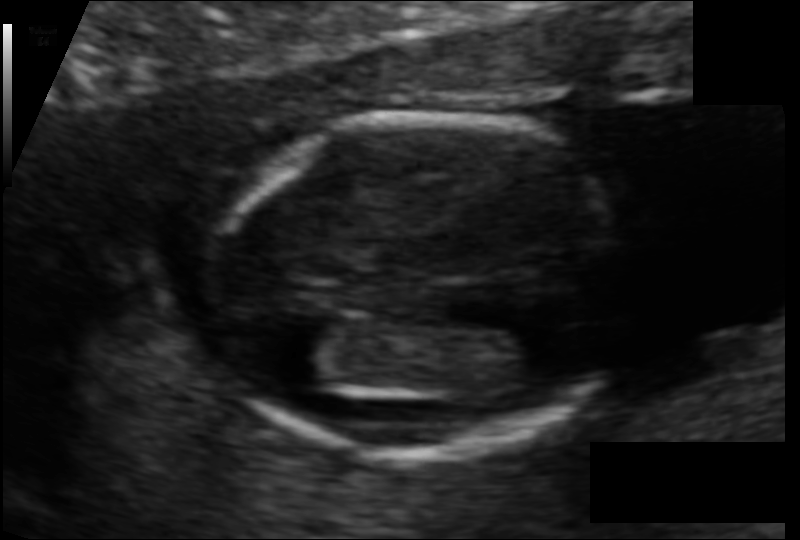
In this fetal head ultrasound, give bounding boxes for the head outline, cavum septum pellucidum (CSP), and lateral ventricle (LV), where visible. Image width: 65.5 mm.

Head: [210,110,630,457]